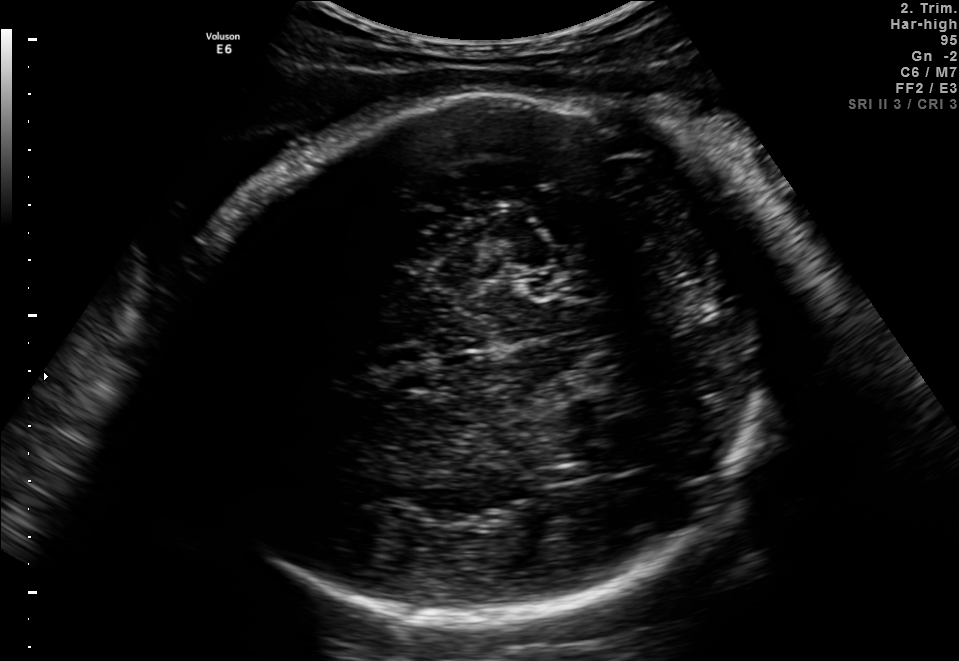
Fetal brain, trans-thalamic plane. Locate the fetal head and, if visible, the cavum septum pellucidum (CSP) and lateral ventricle (LV). Give bounding boxes as [x1,y1,x2,y2].

Head: [172,82,797,625]